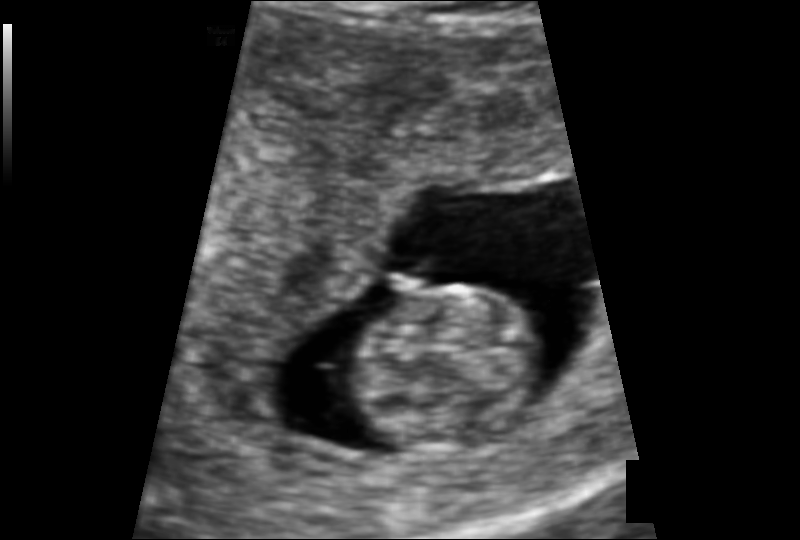
In this fetal head ultrasound, give the bounding box of the fetal head. Image width: 87.5 mm.

[355,285,546,453]